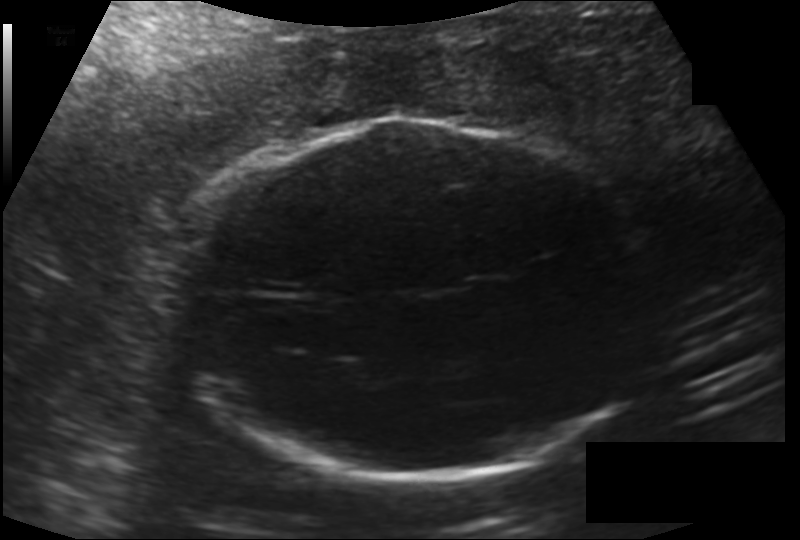
Fetal head ultrasound. Image width: 140.8 mm. Locate the fetal head and, if visible, the cavum septum pellucidum (CSP) and lateral ventricle (LV). Give bounding boxes as [x1,y1,x2,y2].

Head: [169,119,653,475]